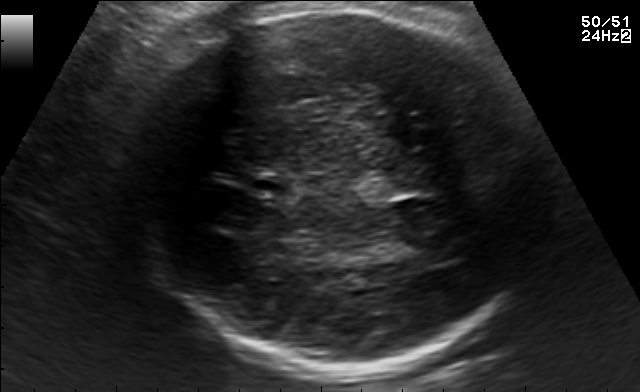
Identify the standard plane in this ultrasound image: fetal abdomen, fetal brain, fetal femur, fetal thorax, maternal cervix, or other. If it's fetal brain and one of the three standard brain planes (trans-thalamic, trans-cerebellum, trans-ventricular), name which.

Fetal brain (trans-thalamic plane)